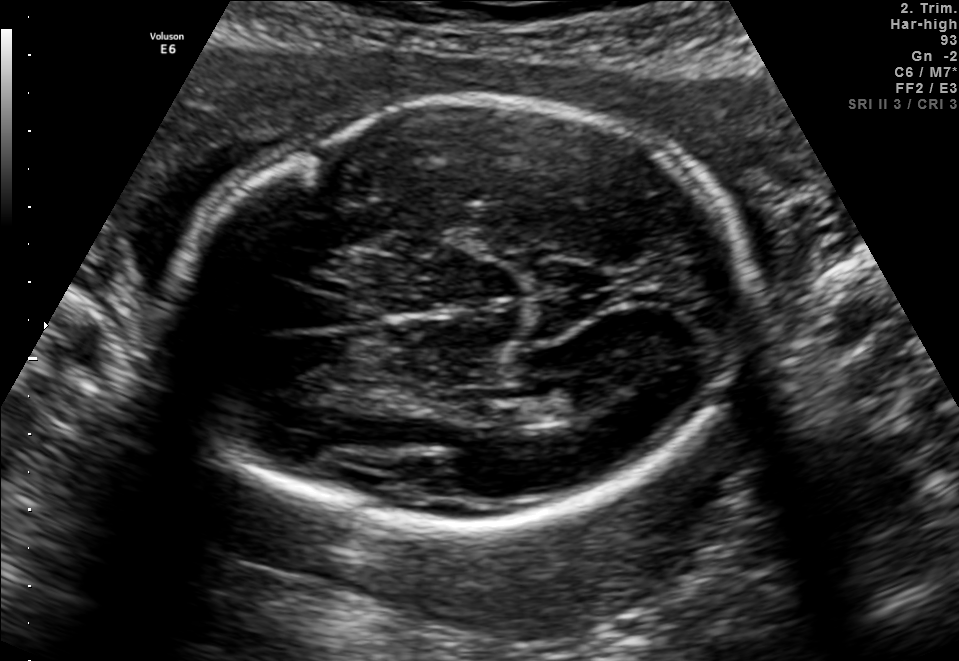
Classify this ultrasound image as one of these — fetal abdomen, fetal brain, fetal femur, fetal thorax, maternal cervix, or other. If it's fetal brain and one of the three standard brain planes (trans-thalamic, trans-cerebellum, trans-ventricular), name which.

Fetal brain (trans-thalamic plane)